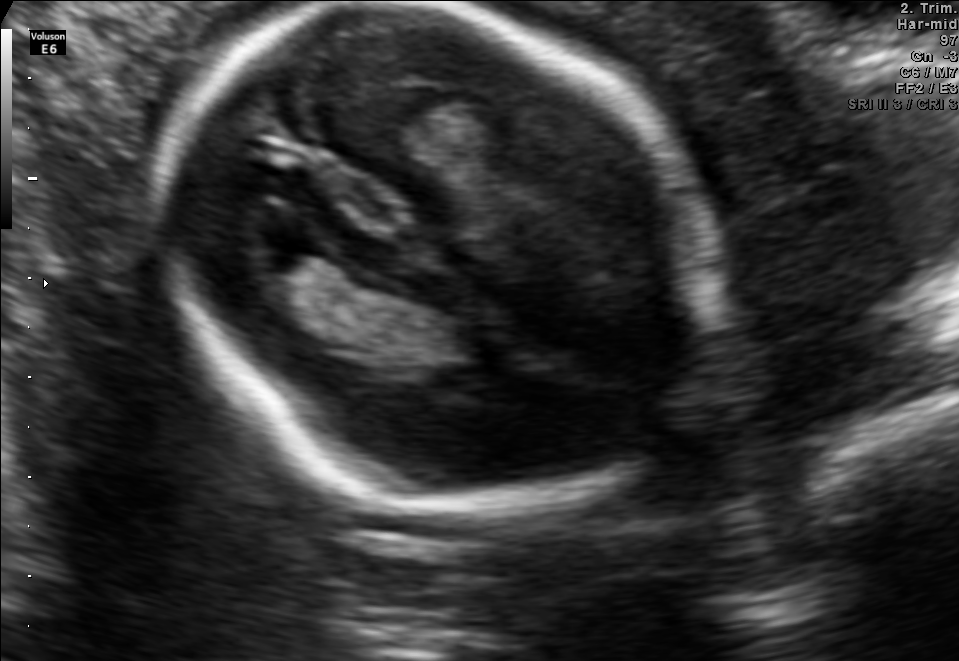
Which standard ultrasound plane is shown: fetal abdomen, fetal brain, fetal femur, fetal thorax, maternal cervix, or other? If it's fetal brain and one of the three standard brain planes (trans-thalamic, trans-cerebellum, trans-ventricular), name which.

Fetal brain (trans-thalamic plane)